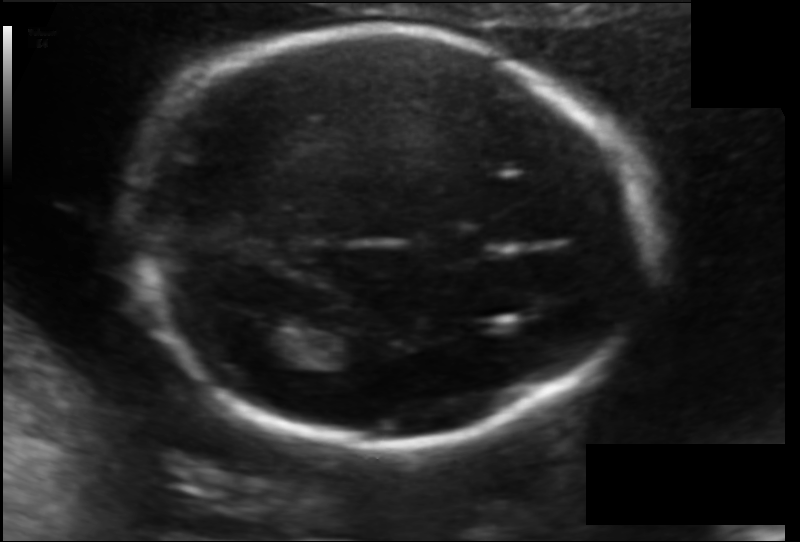
Fetal head ultrasound. Image width: 91.4 mm. Locate the lateral ventricle.

Lateral ventricle: [240,326,297,367]